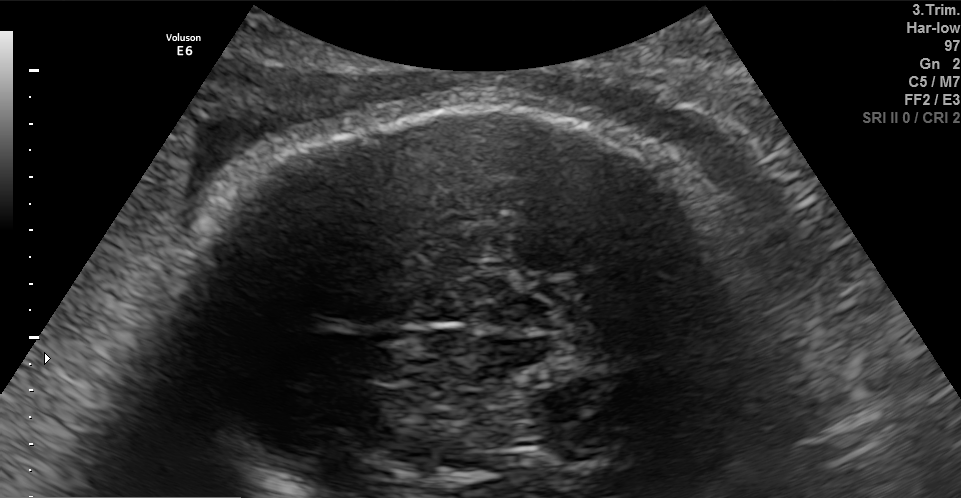
This is a 2D ultrasound frame. Does it show fetal abdomen, fetal brain, fetal femur, fetal thorax, maternal cervix, or other? If it's fetal brain and one of the three standard brain planes (trans-thalamic, trans-cerebellum, trans-ventricular), name which.

Fetal brain